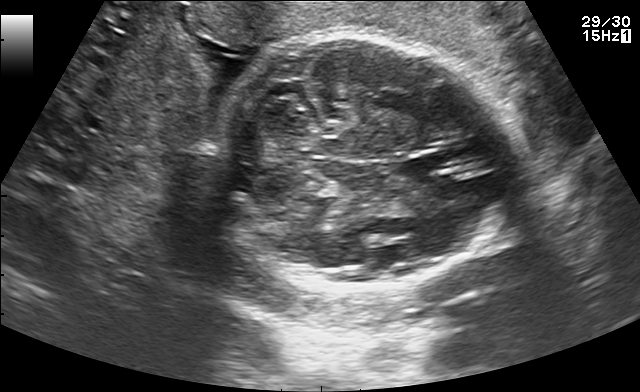
In this fetal brain, trans-cerebellum plane, give bounding boxes for the head outline, cavum septum pellucidum (CSP), and lateral ventricle (LV), where visible.

Head: [216,33,505,291]